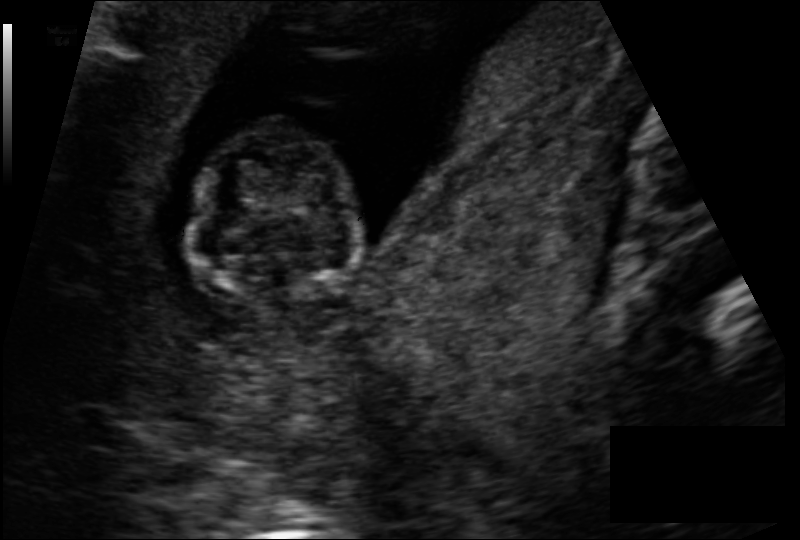
Estimate the fetal head circumference from this 2D ultrasound.

Head circumference: 67.3 mm (image width 90.4 mm).